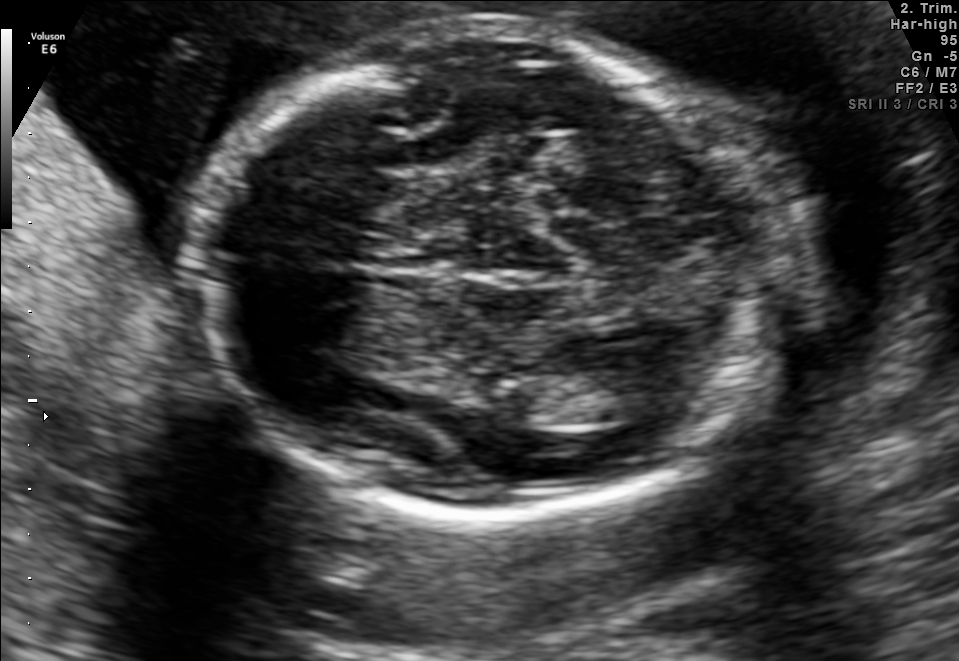
Fetal brain, trans-thalamic plane. Locate the fetal head.

Head: [198,29,787,512]